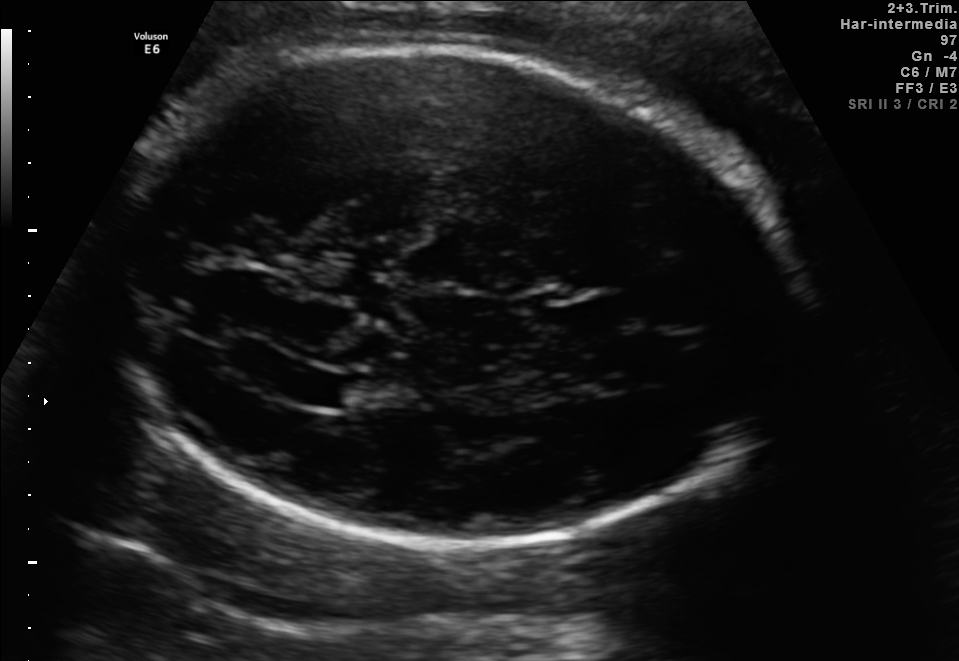
In this fetal brain, trans-ventricular plane, give the bounding box of the lateral ventricle.

[285,364,352,410]